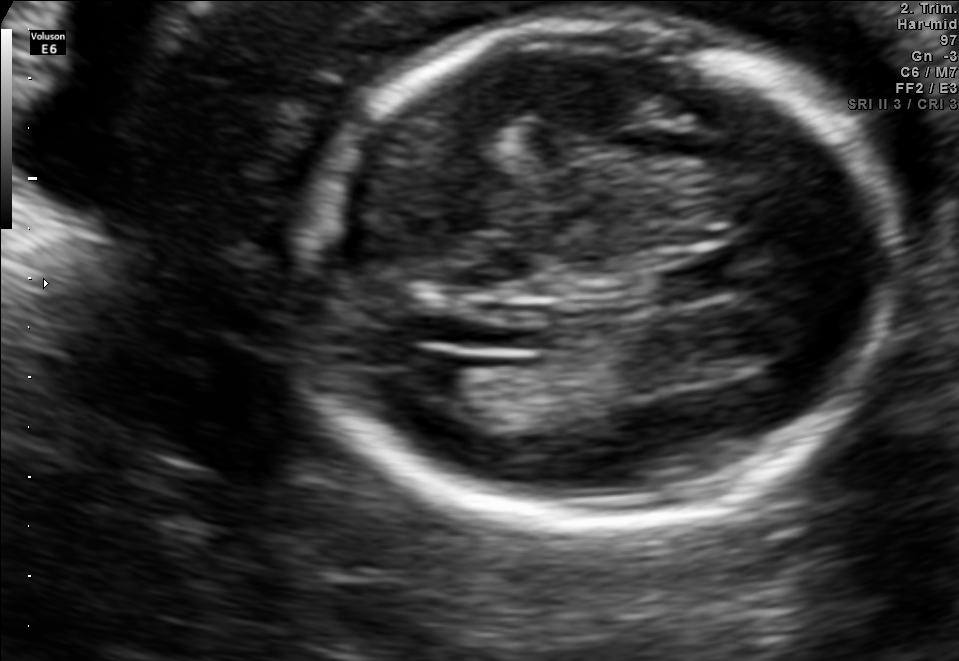
In this fetal brain, trans-ventricular plane, give the bounding box of the lateral ventricle.

[398,343,473,403]